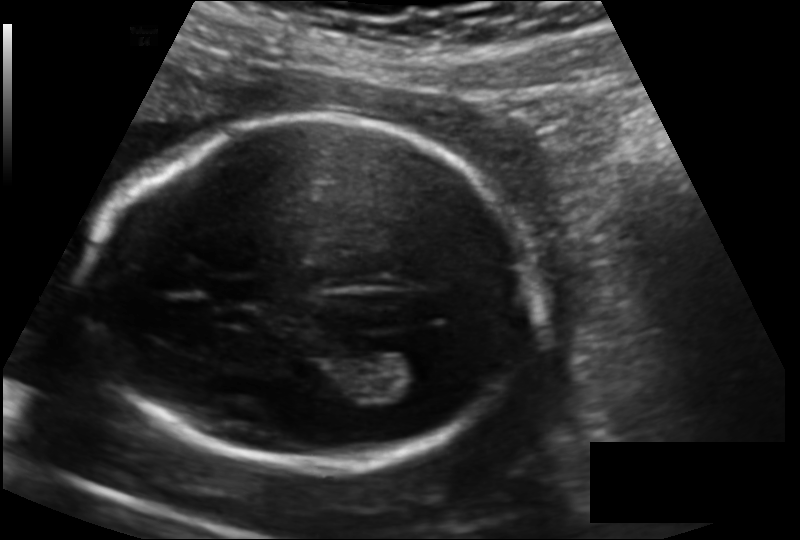
Fetal head ultrasound. Image width: 111.4 mm. Where is the fetal head?

Head bounding box: [86,118,529,465]